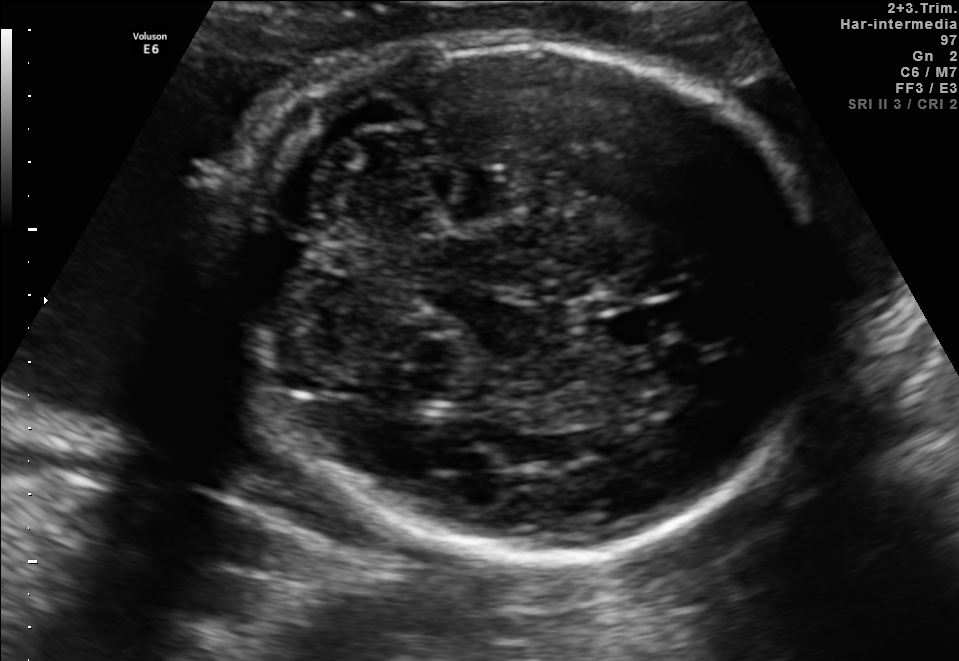
In this fetal brain, trans-cerebellum plane, give the bounding box of the fetal head.

[216,39,817,554]